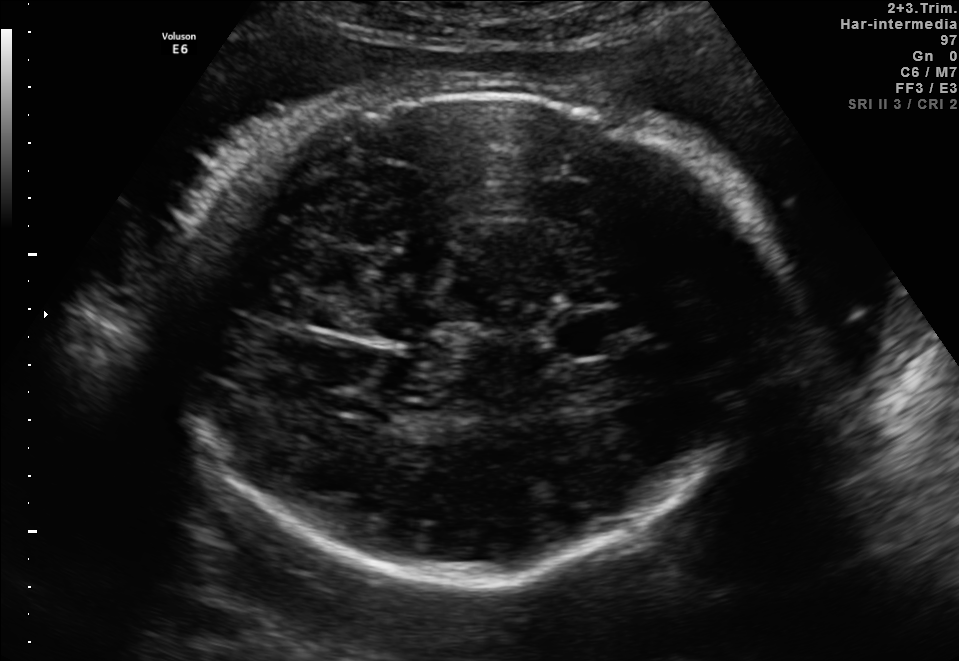
In this fetal brain, trans-thalamic plane, give the bounding box of the cavum septum pellucidum.

[554,303,628,359]